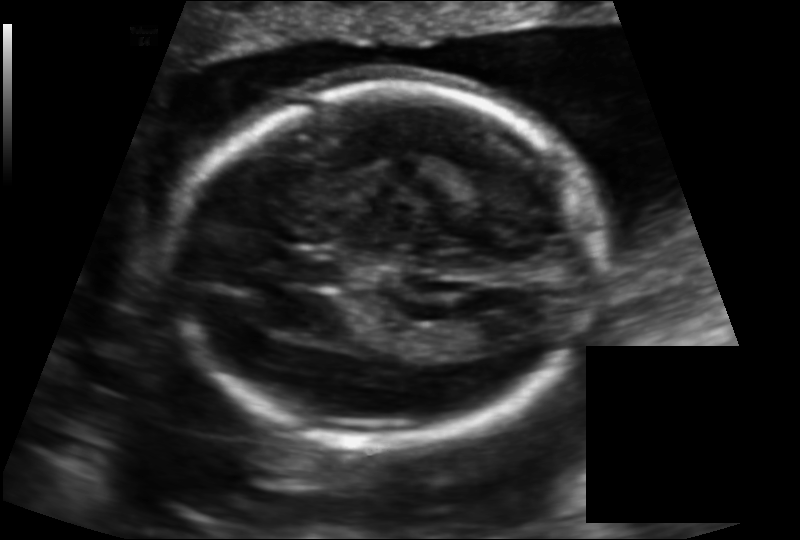
Fetal head ultrasound. Image width: 106.6 mm. Where is the cavum septum pellucidum?

CSP bounding box: [286,253,339,284]